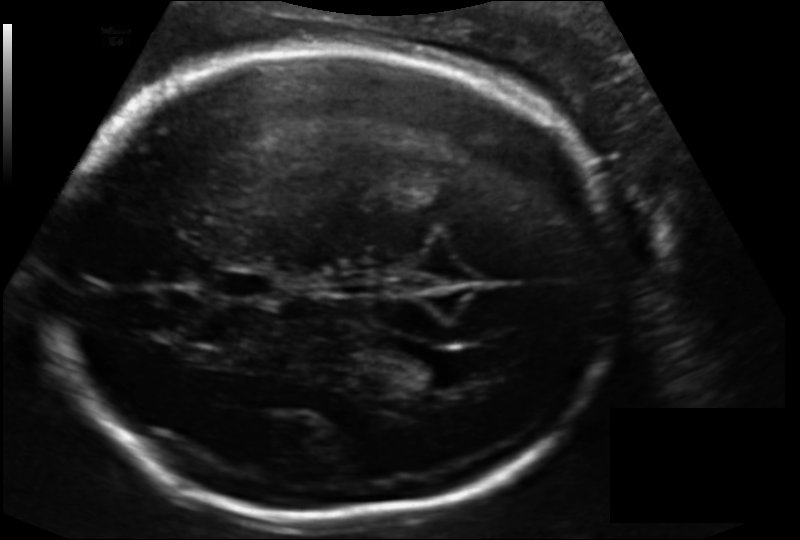
In this fetal head ultrasound, give the bounding box of the fetal head. Image width: 124.7 mm.

[43,45,614,518]